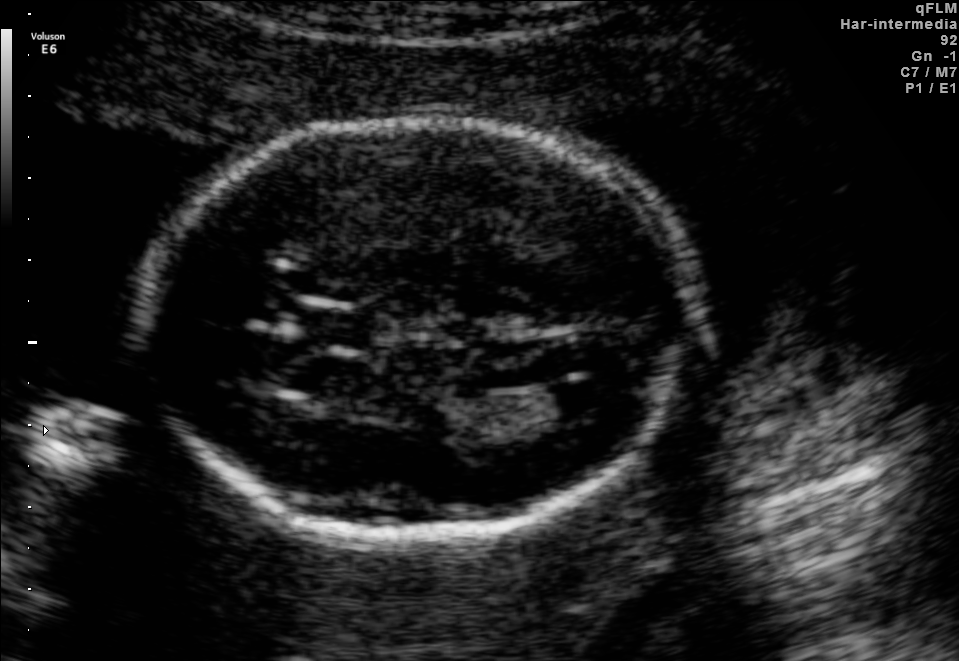
Fetal brain, trans-ventricular plane. Locate the fetal head and, if visible, the cavum septum pellucidum (CSP) and lateral ventricle (LV). Give bounding boxes as [x1,y1,x2,y2].

Head: [133,111,706,546]
CSP: [290,300,392,357]
Lateral ventricle: [541,376,619,424]